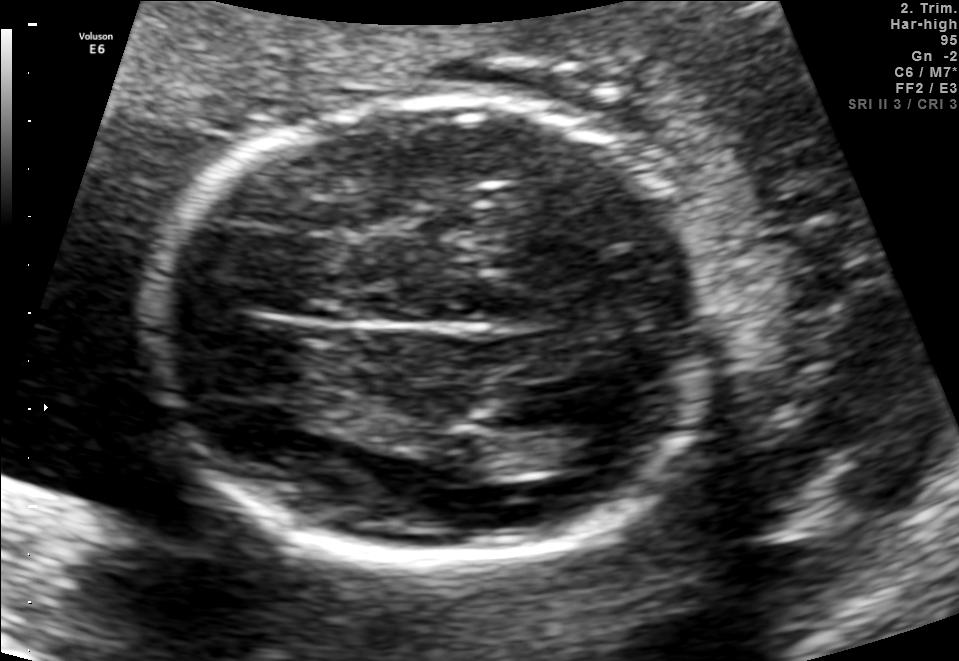
Which standard ultrasound plane is shown: fetal abdomen, fetal brain, fetal femur, fetal thorax, maternal cervix, or other? If it's fetal brain and one of the three standard brain planes (trans-thalamic, trans-cerebellum, trans-ventricular), name which.

Fetal brain (trans-thalamic plane)